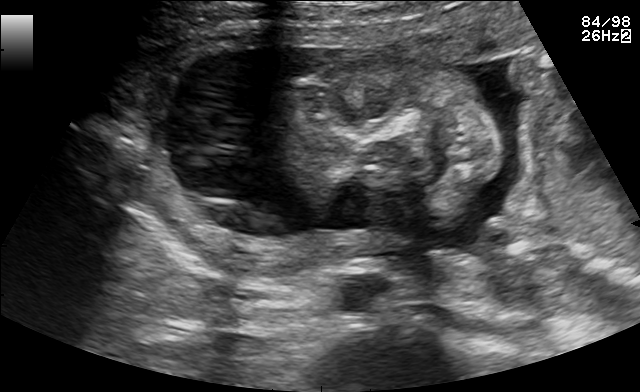
Classify this ultrasound image as one of these — fetal abdomen, fetal brain, fetal femur, fetal thorax, maternal cervix, or other. If it's fetal brain and one of the three standard brain planes (trans-thalamic, trans-cerebellum, trans-ventricular), name which.

Other